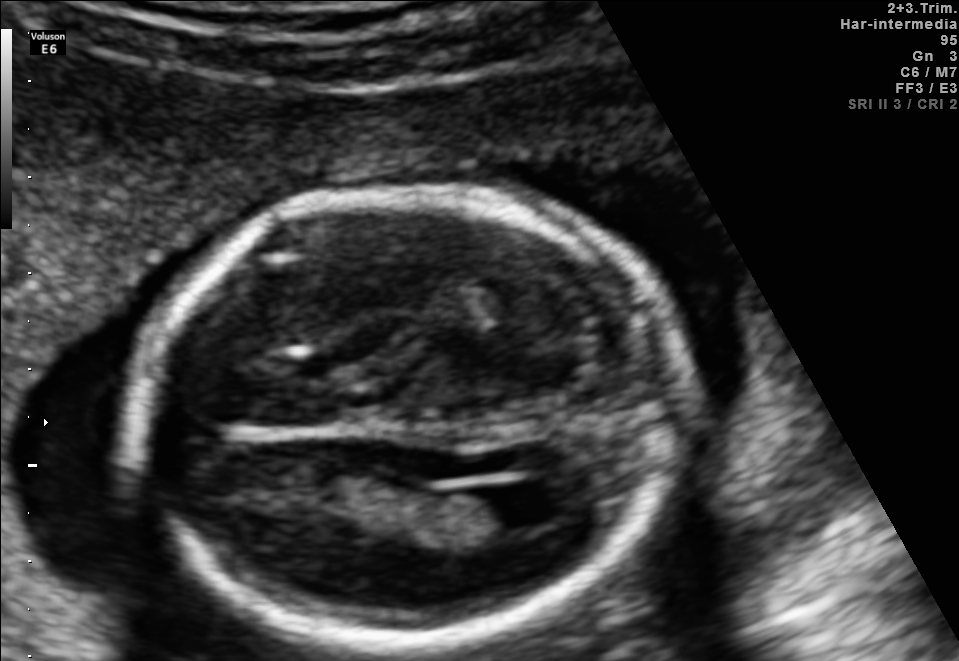
Identify the standard plane in this ultrasound image: fetal abdomen, fetal brain, fetal femur, fetal thorax, maternal cervix, or other. If it's fetal brain and one of the three standard brain planes (trans-thalamic, trans-cerebellum, trans-ventricular), name which.

Fetal brain (trans-ventricular plane)